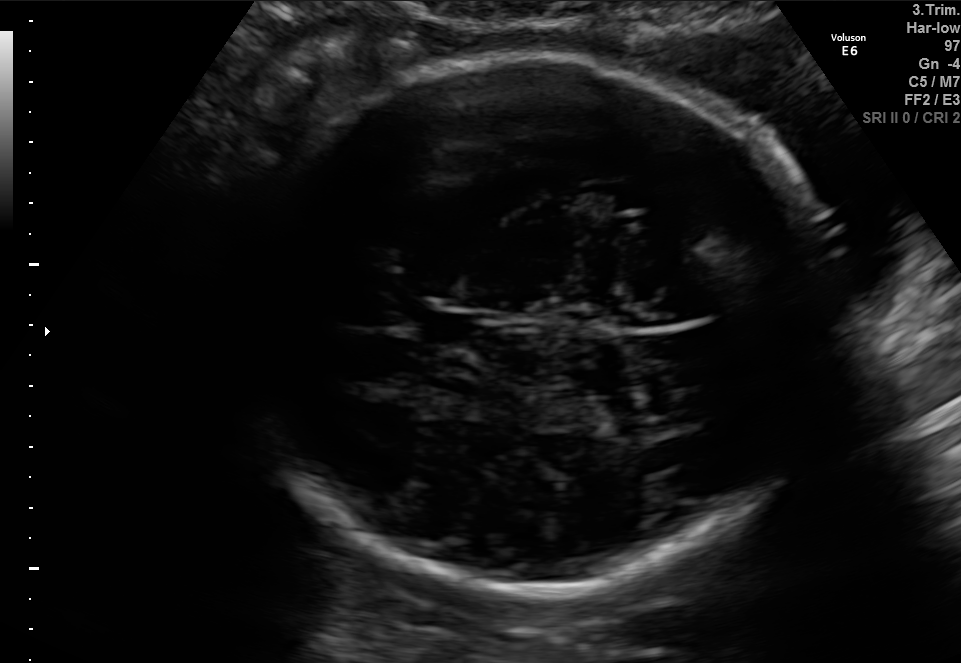
Fetal brain, trans-thalamic plane. Locate the fetal head.

Head: [223,60,828,591]